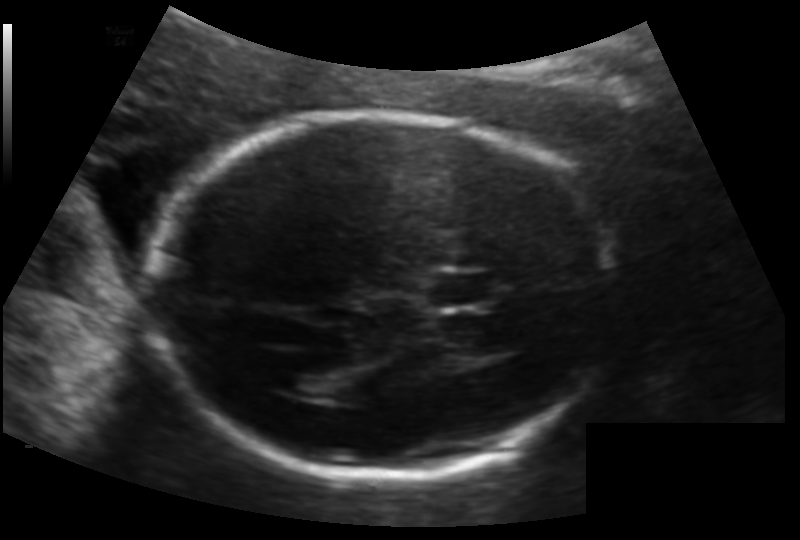
Fetal head ultrasound. Image width: 106.4 mm. Locate the lateral ventricle.

Lateral ventricle: [276,369,330,398]